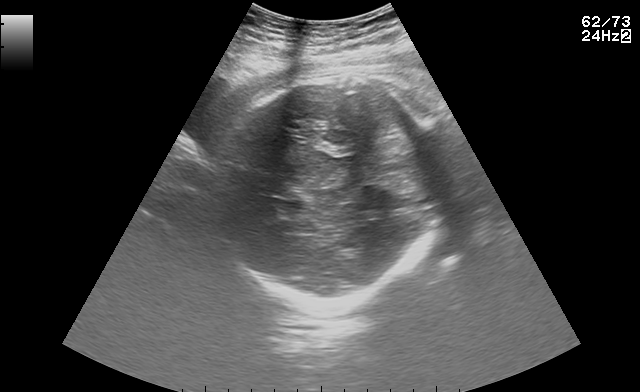
Classify this ultrasound image as one of these — fetal abdomen, fetal brain, fetal femur, fetal thorax, maternal cervix, or other. If it's fetal brain and one of the three standard brain planes (trans-thalamic, trans-cerebellum, trans-ventricular), name which.

Fetal brain (trans-thalamic plane)